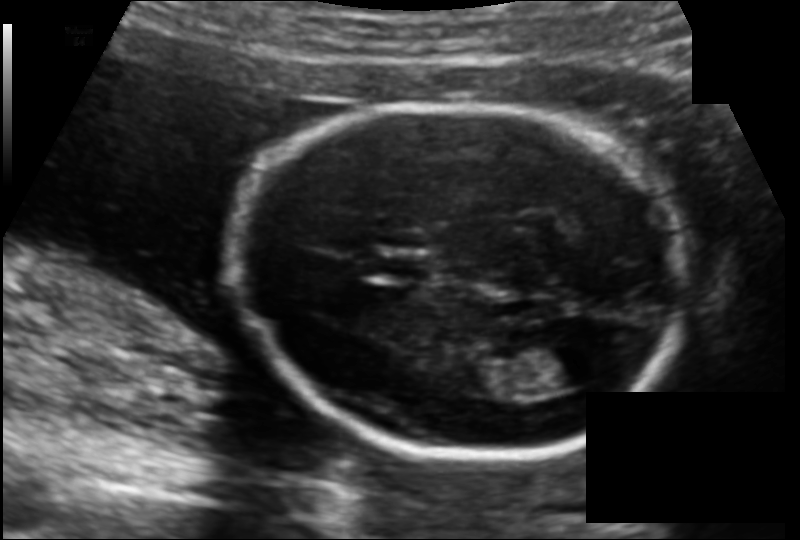
Fetal head ultrasound. Image width: 100.4 mm. Locate the lateral ventricle.

Lateral ventricle: [539,339,606,393]